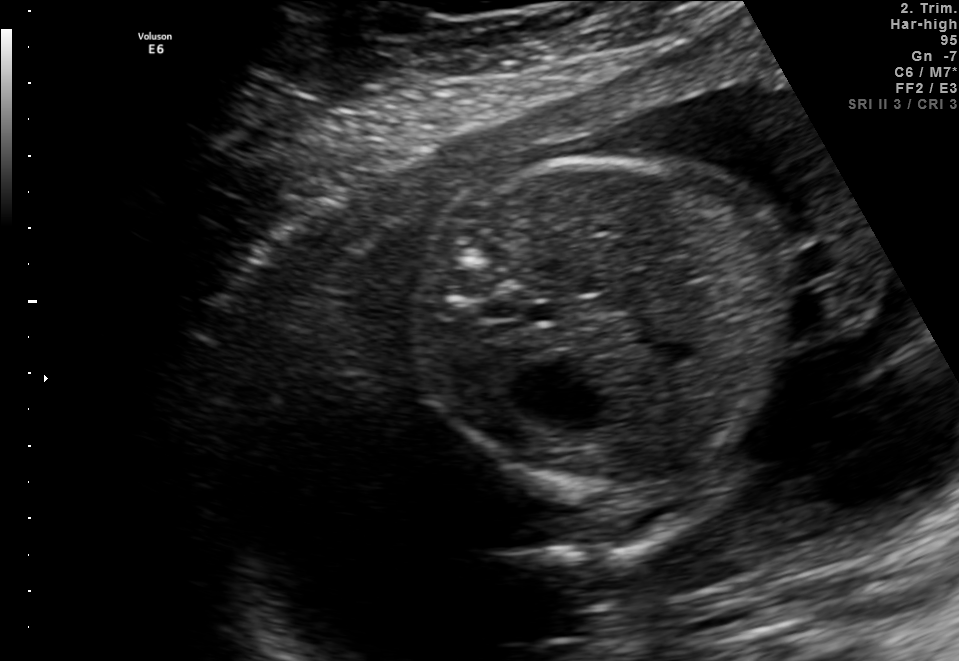
Identify the standard plane in this ultrasound image: fetal abdomen, fetal brain, fetal femur, fetal thorax, maternal cervix, or other. If it's fetal brain and one of the three standard brain planes (trans-thalamic, trans-cerebellum, trans-ventricular), name which.

Fetal abdomen